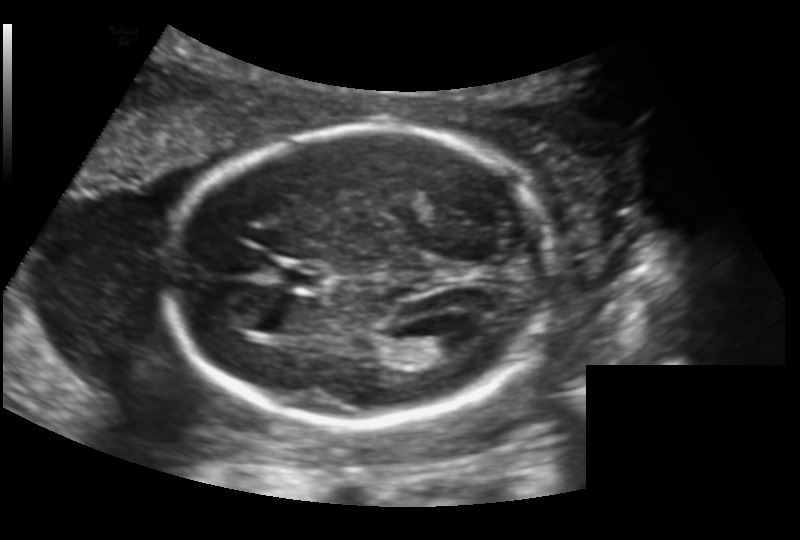
Estimate the fetal head circumference from this 2D ultrasound. Image width: 125.0 mm.

Head circumference: 175.8 mm.